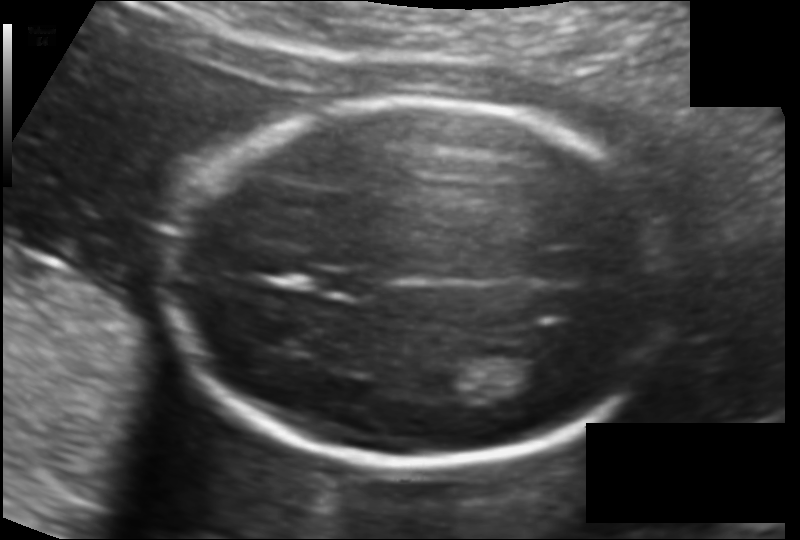
In this fetal head ultrasound, give bounding boxes for the head outline, cavum septum pellucidum (CSP), and lateral ventricle (LV), where visible. Image width: 97.1 mm.

Head: [162,100,673,466]
CSP: [312,267,373,298]
Lateral ventricle: [497,346,562,399]